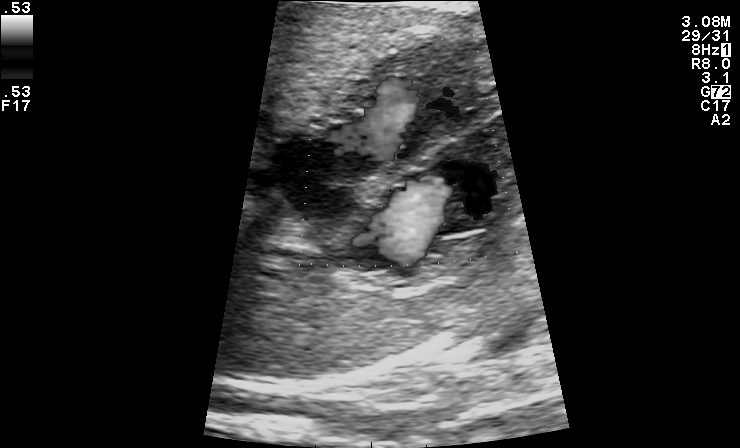
Classify this ultrasound image as one of these — fetal abdomen, fetal brain, fetal femur, fetal thorax, maternal cervix, or other. If it's fetal brain and one of the three standard brain planes (trans-thalamic, trans-cerebellum, trans-ventricular), name which.

Other